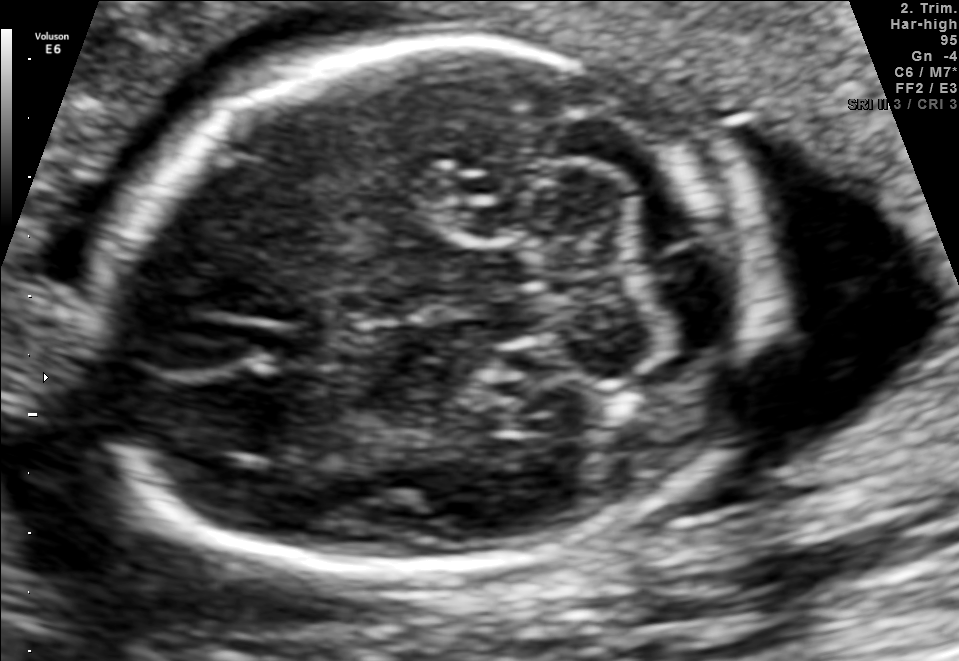
Fetal brain, trans-cerebellum plane. Locate the fetal head.

Head: [85,45,748,578]